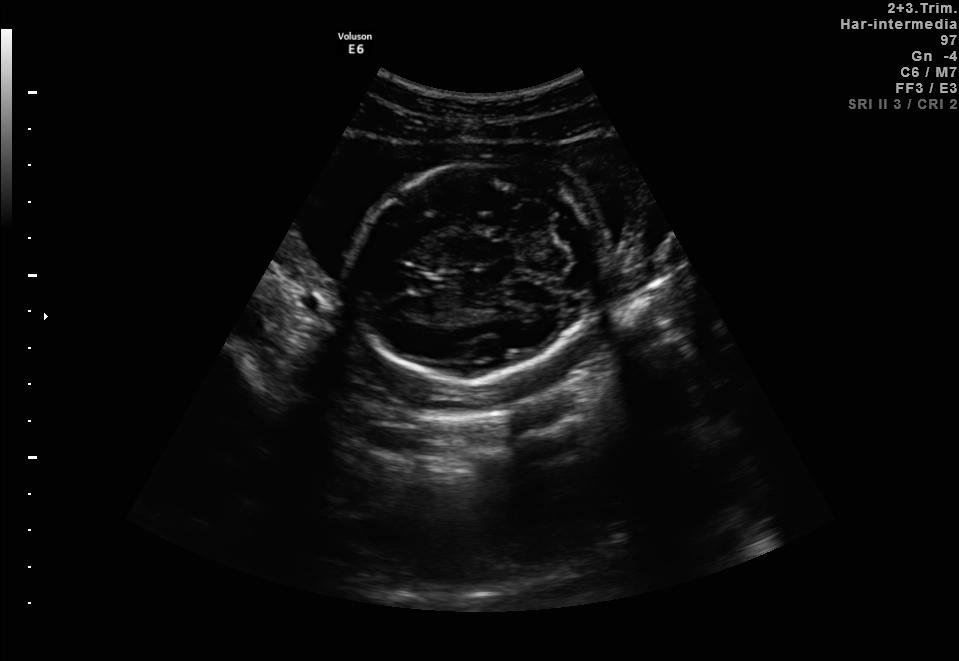
In this fetal brain, trans-cerebellum plane, give the bounding box of the fetal head.

[349,163,602,382]